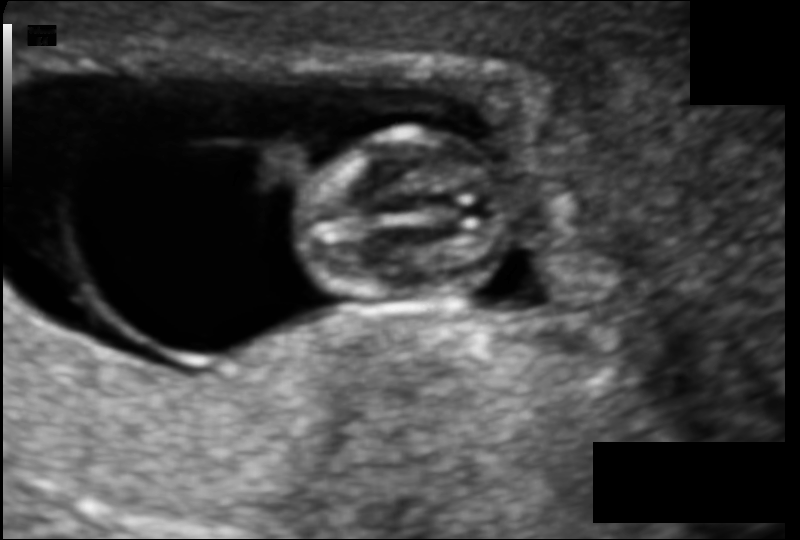
Fetal head ultrasound. Image width: 71.7 mm. Locate the fetal head.

Head: [289,132,512,304]